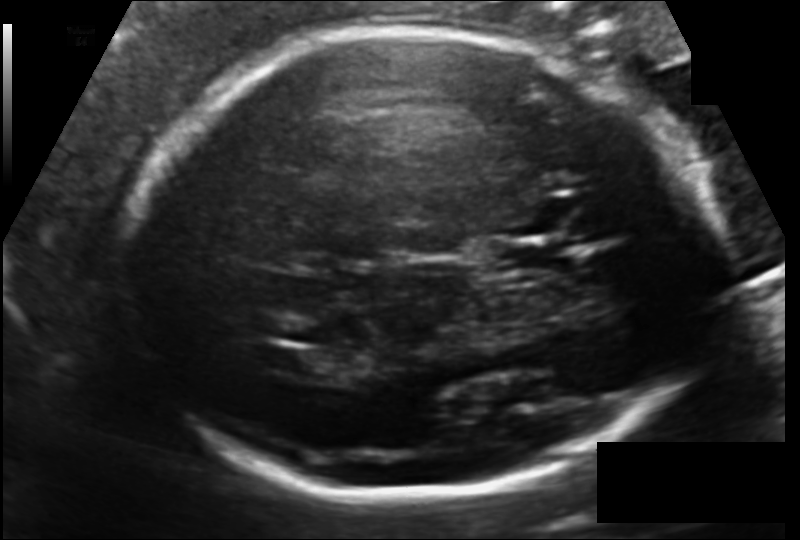
Estimate the fetal head circumference from this 2D ultrasound. Image width: 106.4 mm.

Head circumference: 224.8 mm.